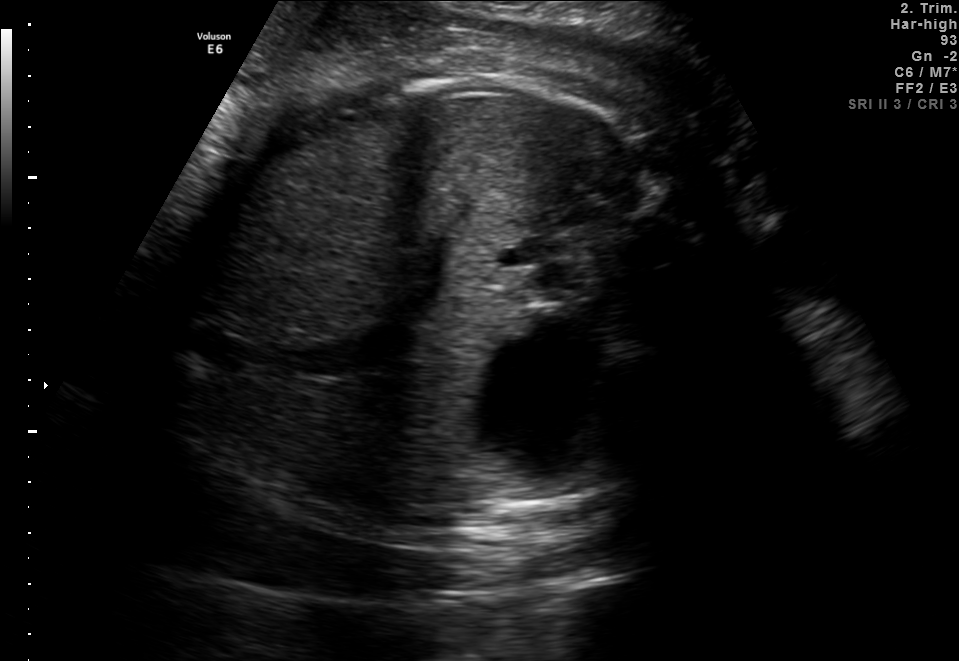
This is a 2D ultrasound frame. Does it show fetal abdomen, fetal brain, fetal femur, fetal thorax, maternal cervix, or other? If it's fetal brain and one of the three standard brain planes (trans-thalamic, trans-cerebellum, trans-ventricular), name which.

Fetal abdomen